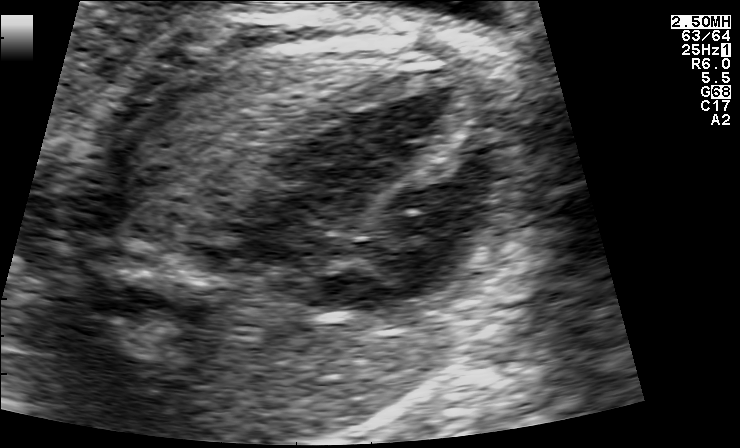
This is a 2D ultrasound frame. Does it show fetal abdomen, fetal brain, fetal femur, fetal thorax, maternal cervix, or other? If it's fetal brain and one of the three standard brain planes (trans-thalamic, trans-cerebellum, trans-ventricular), name which.

Fetal thorax